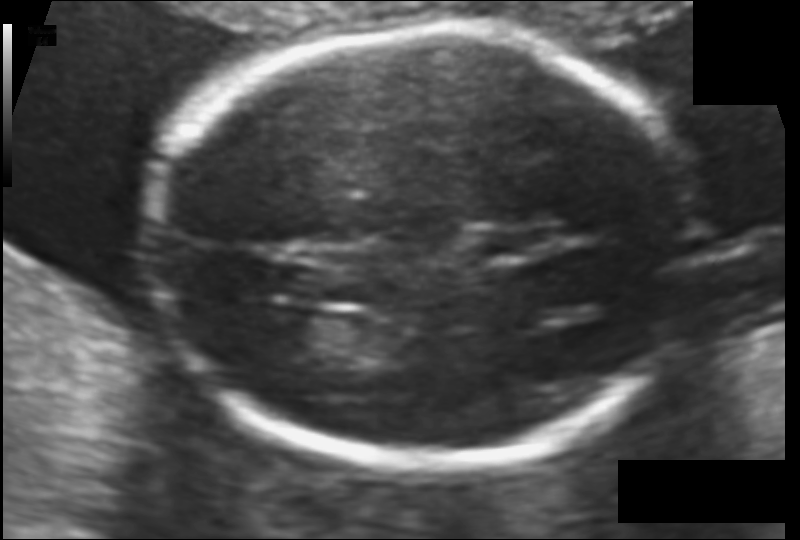
Fetal head ultrasound. Image width: 82.1 mm. Locate the fetal head and, if visible, the cavum septum pellucidum (CSP) and lateral ventricle (LV). Give bounding boxes as [x1,y1,x2,y2].

Head: [149,29,697,465]